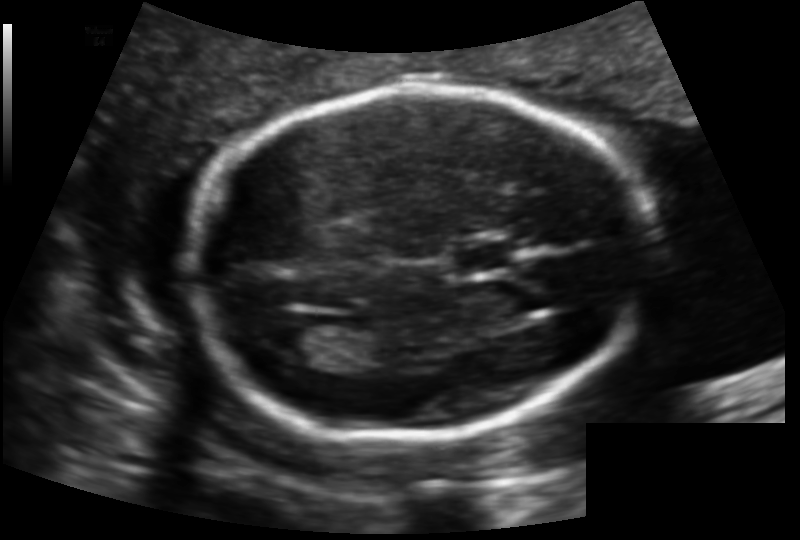
Estimate the fetal head circumference from this 2D ultrasound.

Head circumference: 169.7 mm (image width 103.4 mm).